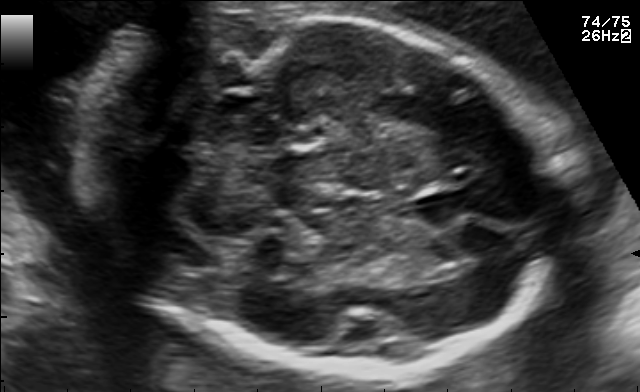
In this fetal brain, trans-cerebellum plane, give the bounding box of the fetal head.

[93,12,559,372]